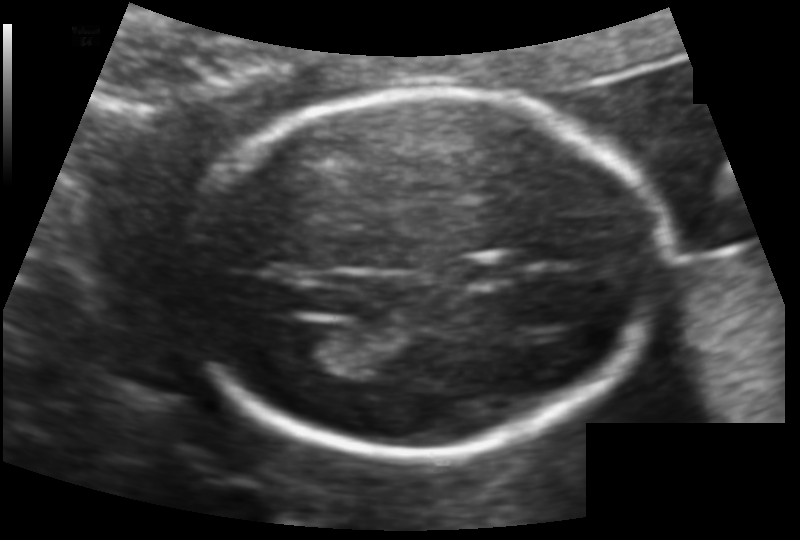
In this fetal head ultrasound, give the bounding box of the fetal head. Image width: 90.1 mm.

[184,92,618,457]